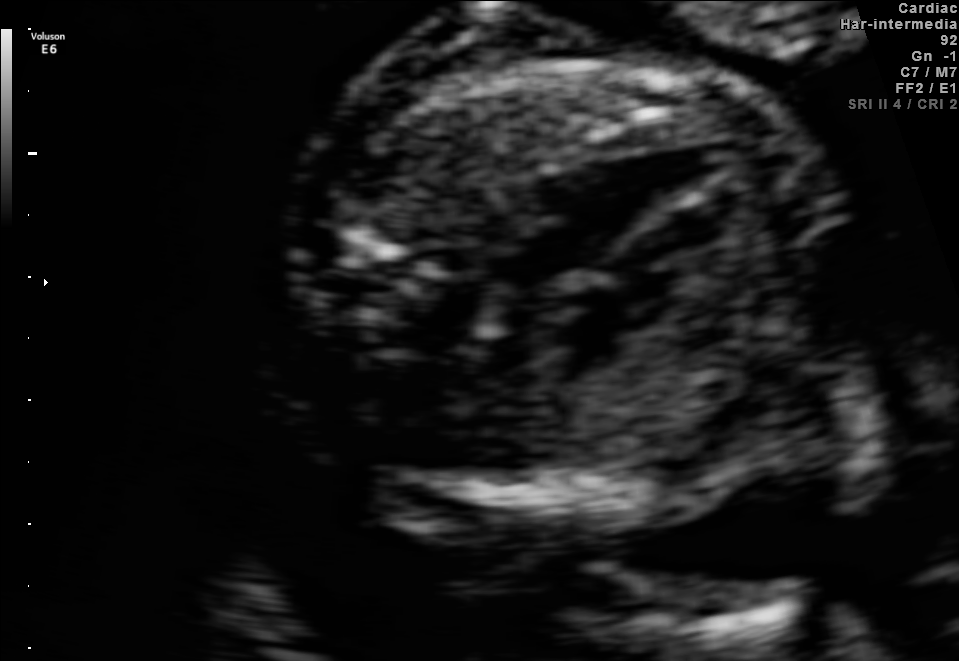
This is a 2D ultrasound frame. Does it show fetal abdomen, fetal brain, fetal femur, fetal thorax, maternal cervix, or other? If it's fetal brain and one of the three standard brain planes (trans-thalamic, trans-cerebellum, trans-ventricular), name which.

Fetal thorax